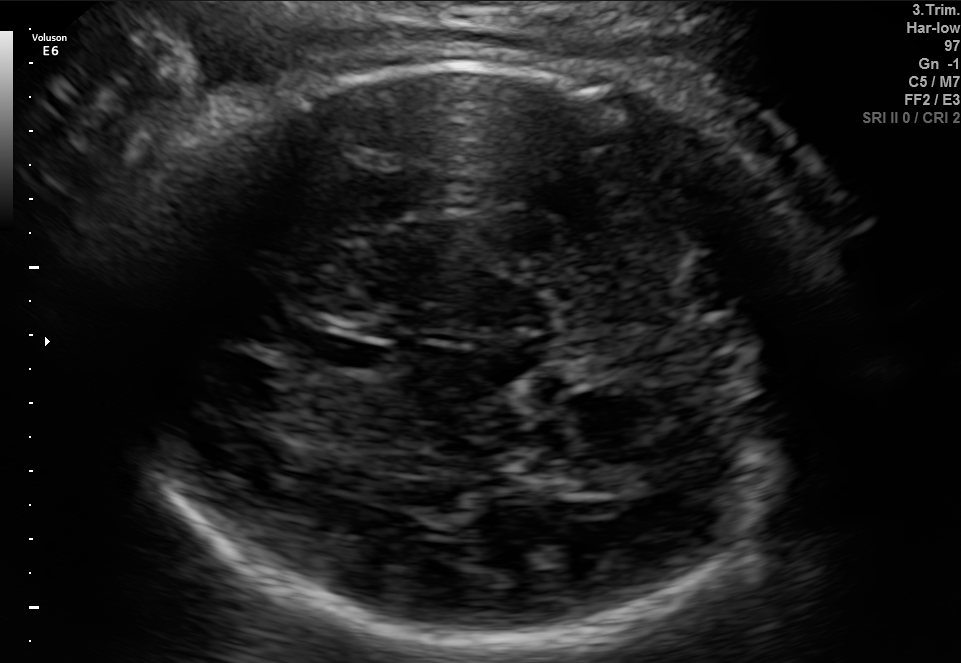
Fetal brain, trans-thalamic plane. Locate the fetal head and, if visible, the cavum septum pellucidum (CSP) and lateral ventricle (LV). Give bounding boxes as [x1,y1,x2,y2].

Head: [107,60,824,655]
CSP: [306,332,392,375]